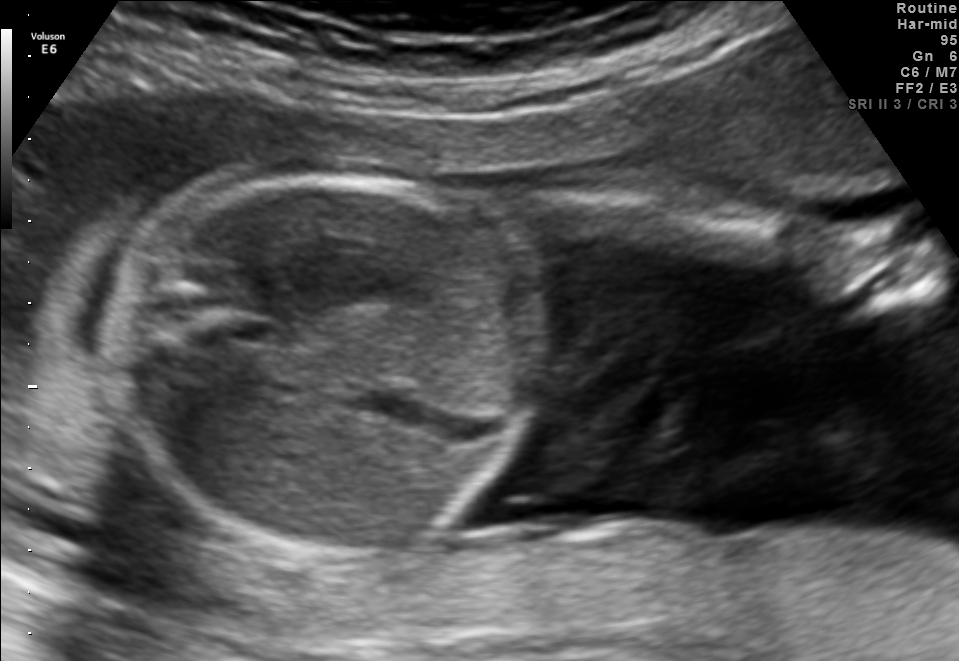
Classify this ultrasound image as one of these — fetal abdomen, fetal brain, fetal femur, fetal thorax, maternal cervix, or other. If it's fetal brain and one of the three standard brain planes (trans-thalamic, trans-cerebellum, trans-ventricular), name which.

Fetal abdomen